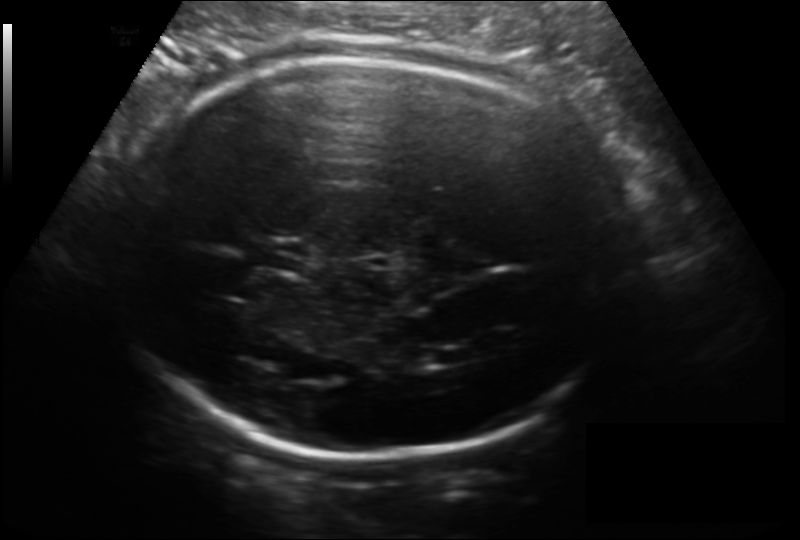
Estimate the fetal head circumference from this 2D ultrasound.

Head circumference: 243.1 mm (image width 133.1 mm).